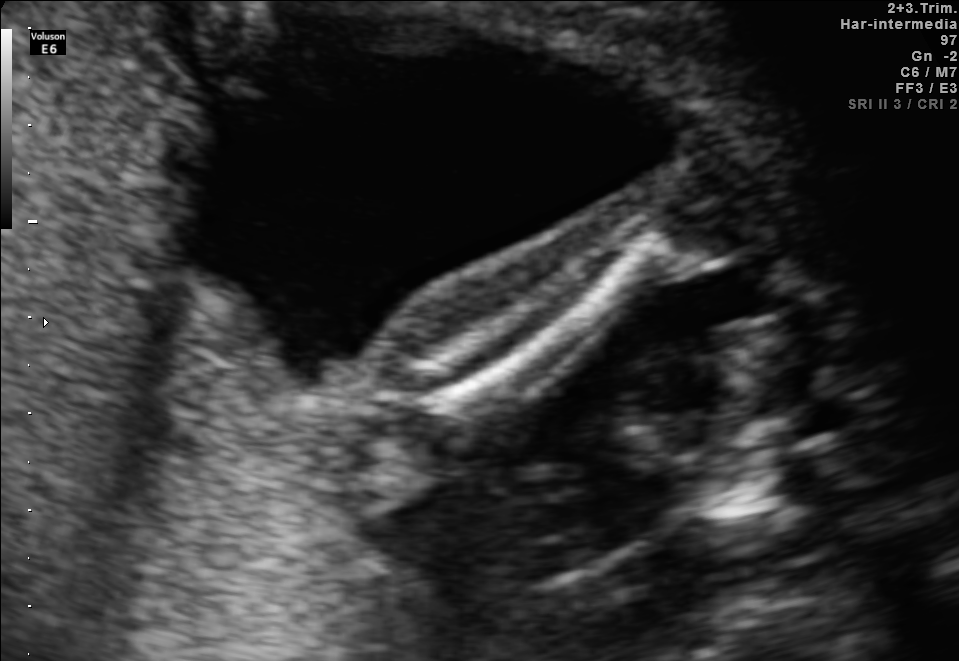
Identify the standard plane in this ultrasound image: fetal abdomen, fetal brain, fetal femur, fetal thorax, maternal cervix, or other. If it's fetal brain and one of the three standard brain planes (trans-thalamic, trans-cerebellum, trans-ventricular), name which.

Other